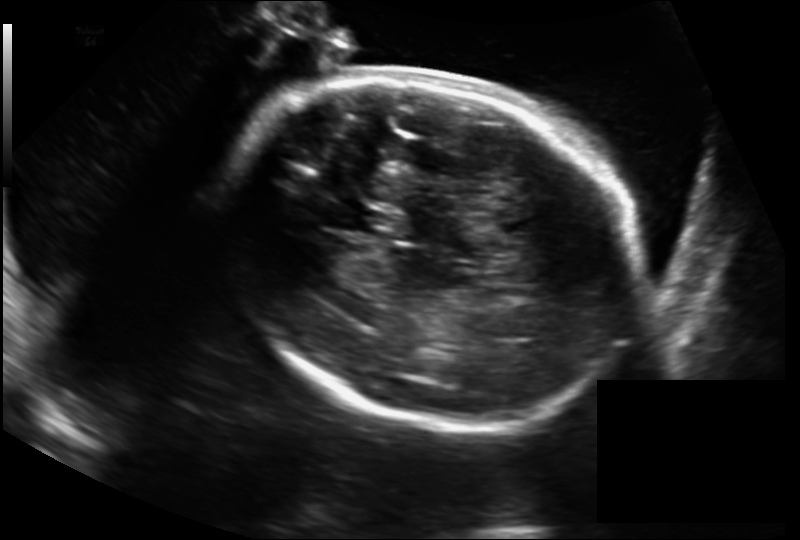
Fetal head ultrasound. Image width: 169.0 mm. Locate the fetal head.

Head: [216,78,639,423]